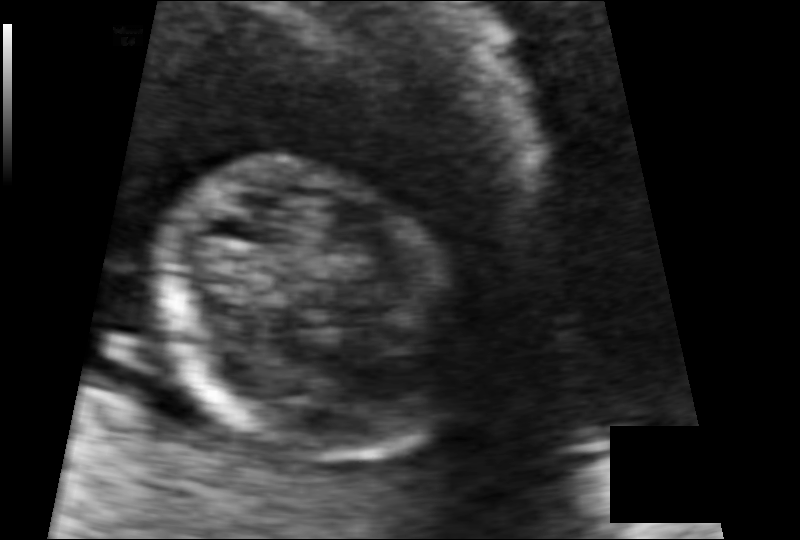
Fetal head ultrasound. Image width: 68.4 mm. Give [x1,y1,x2,y2] bounding boxes for each visible structure among: fetal head, CSP, LV.

Head: [150,161,471,462]